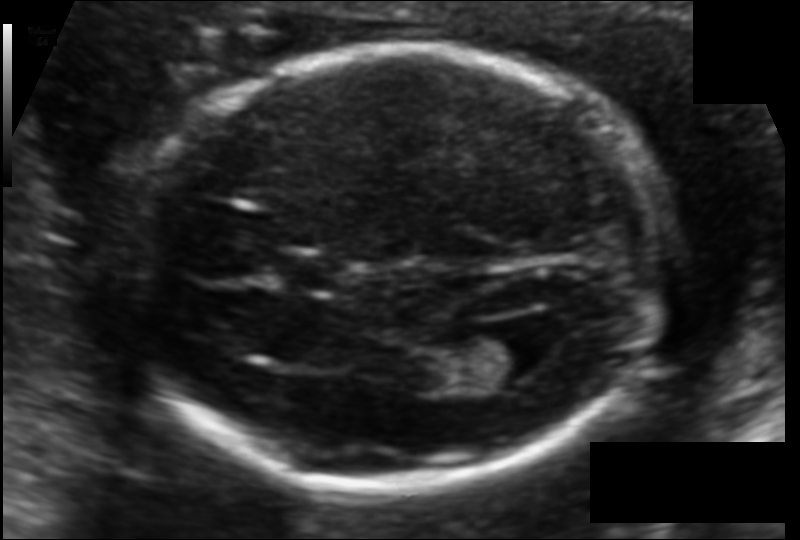
Estimate the fetal head circumference from this 2D ultrasound.

Head circumference: 168.9 mm (image width 86.5 mm).